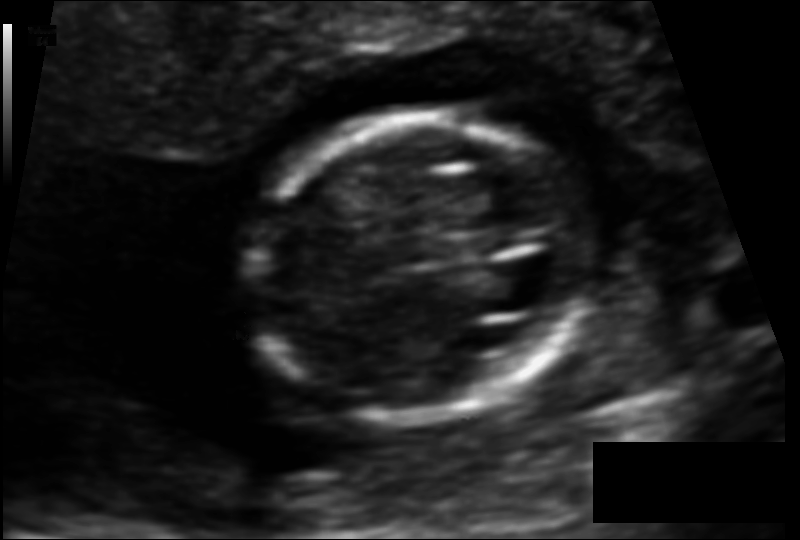
Measure the fetal head circumference shown in this ultrasound image. Image width: 73.5 mm.

Head circumference: 95.6 mm.